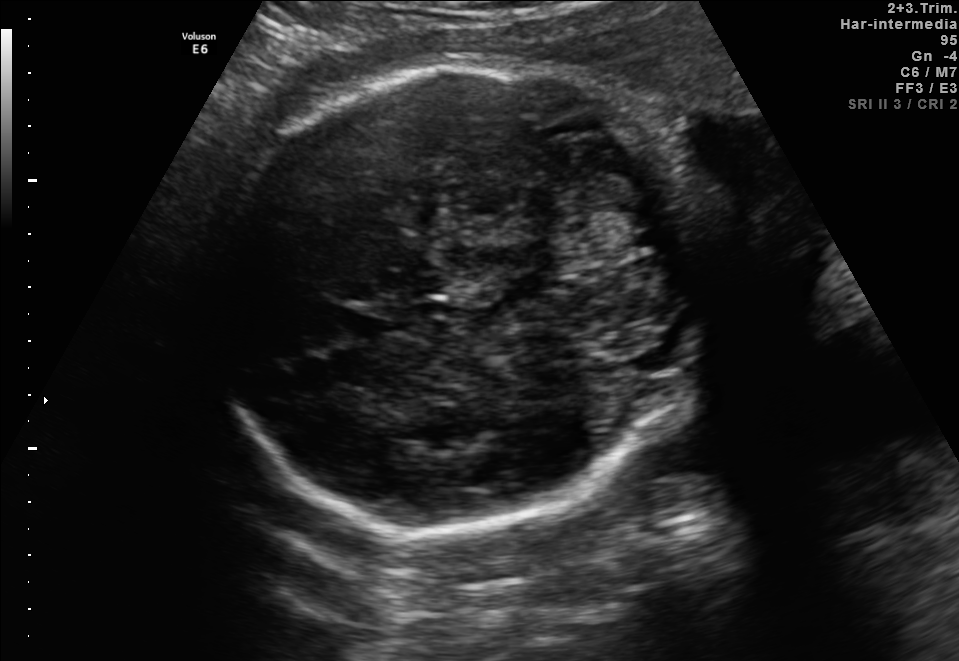
Which standard ultrasound plane is shown: fetal abdomen, fetal brain, fetal femur, fetal thorax, maternal cervix, or other? If it's fetal brain and one of the three standard brain planes (trans-thalamic, trans-cerebellum, trans-ventricular), name which.

Fetal brain (trans-cerebellum plane)